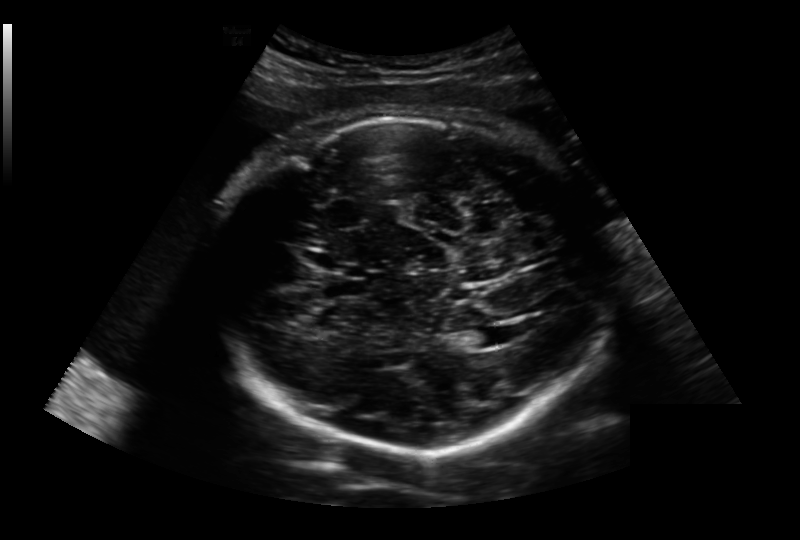
From this fetal ultrasound, estimate the head circumference (image width 188.7 mm).

Head circumference: 285.0 mm.